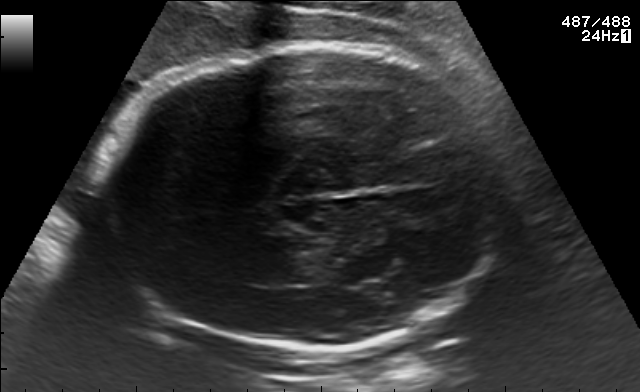
Fetal brain, trans-thalamic plane. Locate the fetal head and, if visible, the cavum septum pellucidum (CSP) and lateral ventricle (LV). Give bounding boxes as [x1,y1,x2,y2].

Head: [93,45,503,349]